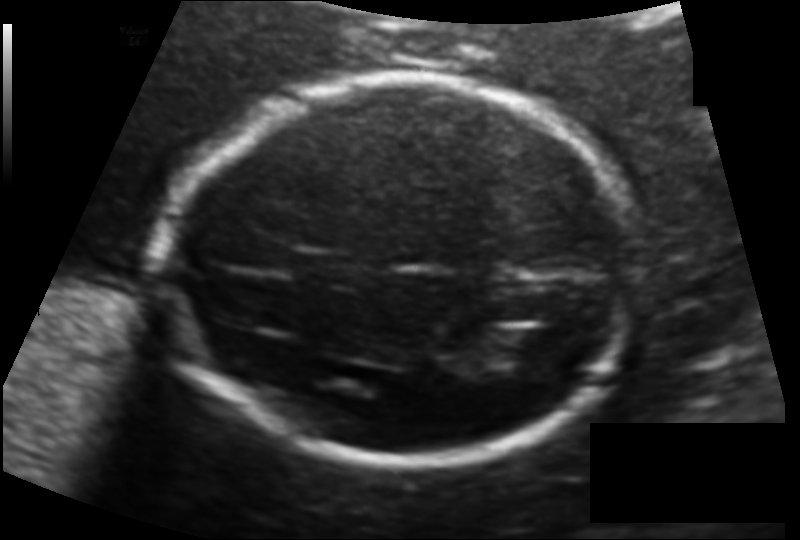
What is the fetal head circumference? Image width is 98.0 mm.

171.9 mm